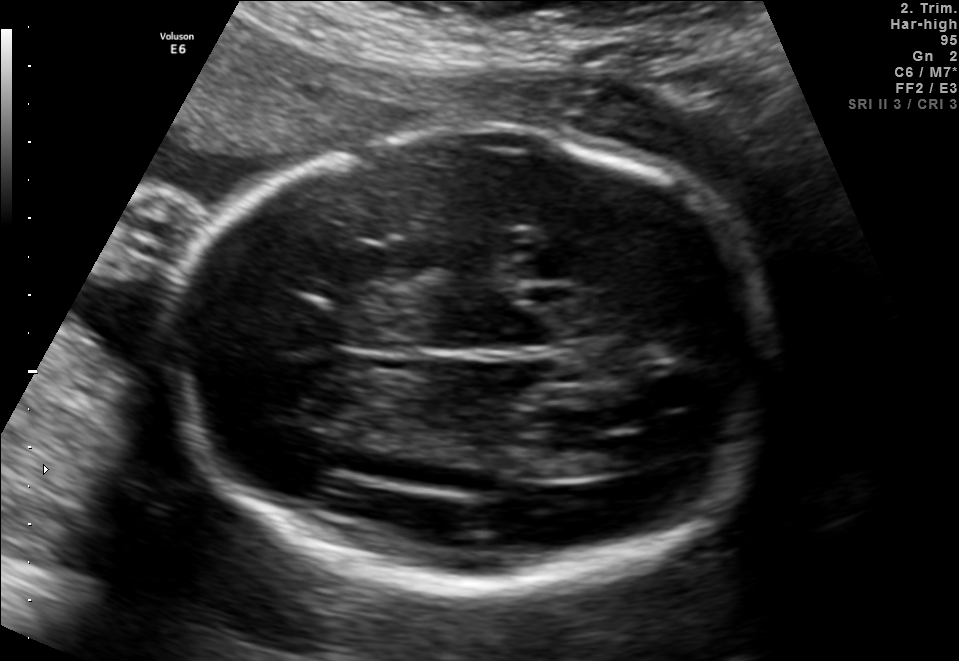
In this fetal brain, trans-thalamic plane, give bounding boxes for the head outline, cavum septum pellucidum (CSP), and lateral ventricle (LV), where visible.

Head: [160,127,787,594]